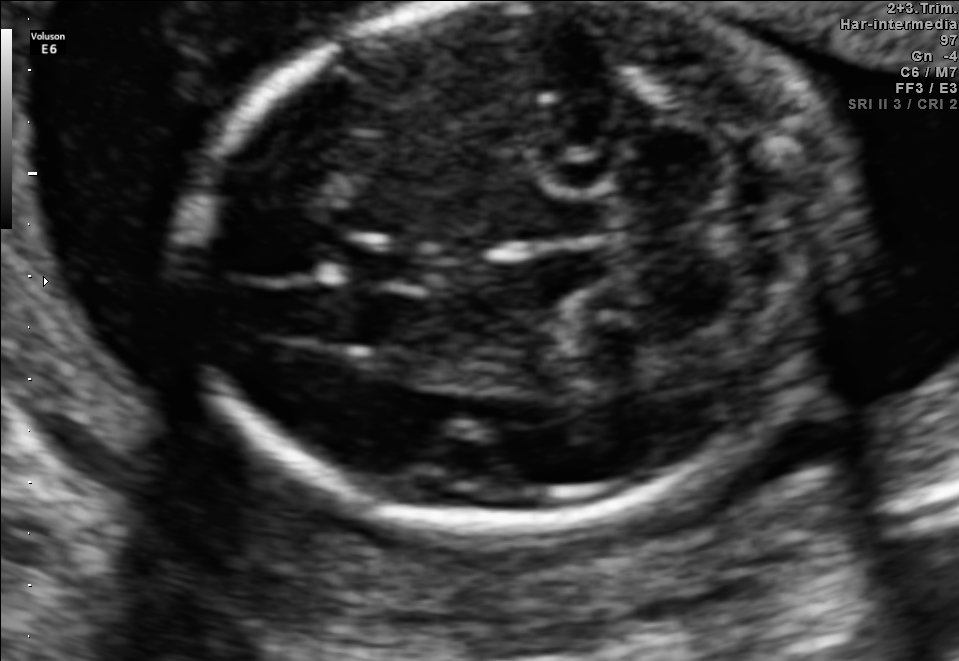
In this fetal brain, trans-cerebellum plane, give the bounding box of the cavum septum pellucidum.

[328,235,426,291]